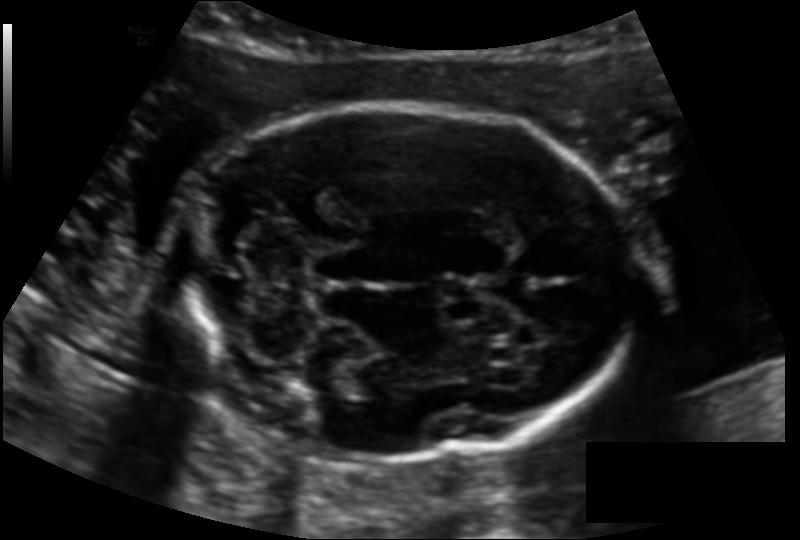
In this fetal head ultrasound, give bounding boxes for the head outline, cavum septum pellucidum (CSP), and lateral ventricle (LV), where visible. Image width: 102.3 mm.

Head: [176,105,637,457]